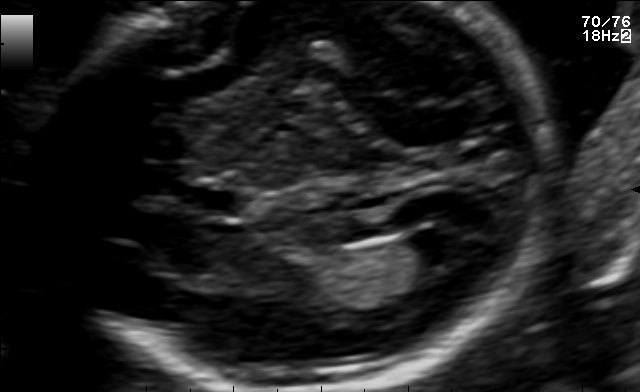
Which standard ultrasound plane is shown: fetal abdomen, fetal brain, fetal femur, fetal thorax, maternal cervix, or other? If it's fetal brain and one of the three standard brain planes (trans-thalamic, trans-cerebellum, trans-ventricular), name which.

Fetal brain (trans-ventricular plane)